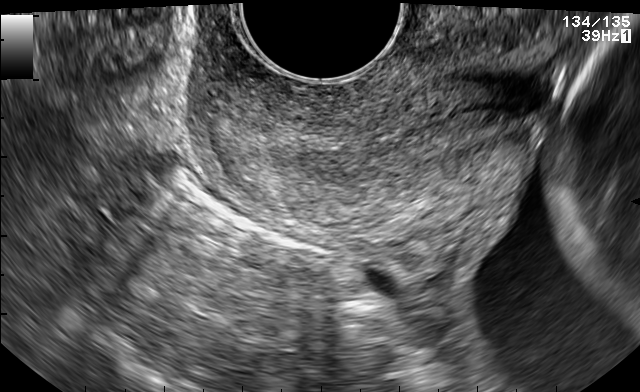
This is a 2D ultrasound frame. Does it show fetal abdomen, fetal brain, fetal femur, fetal thorax, maternal cervix, or other? If it's fetal brain and one of the three standard brain planes (trans-thalamic, trans-cerebellum, trans-ventricular), name which.

Maternal cervix